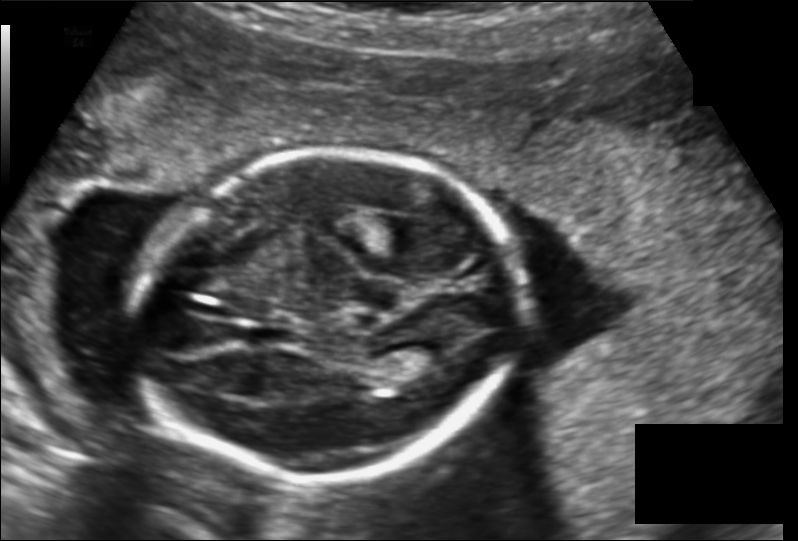
From this fetal ultrasound, estimate the head circumference (image width 118.8 mm).

Head circumference: 173.3 mm.